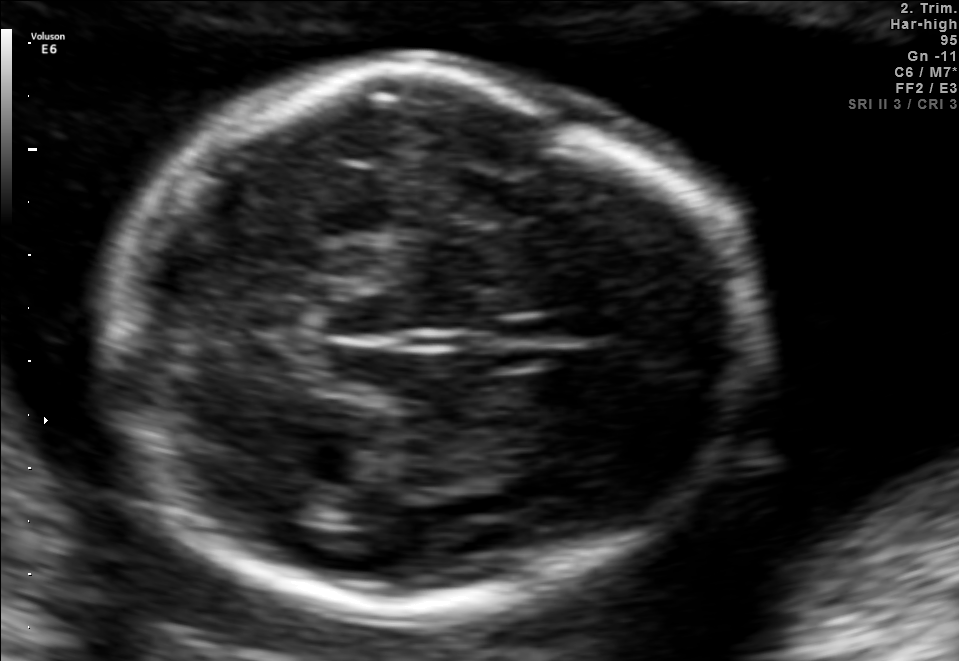
Fetal brain, trans-thalamic plane. Locate the fetal head.

Head: [100,72,751,611]